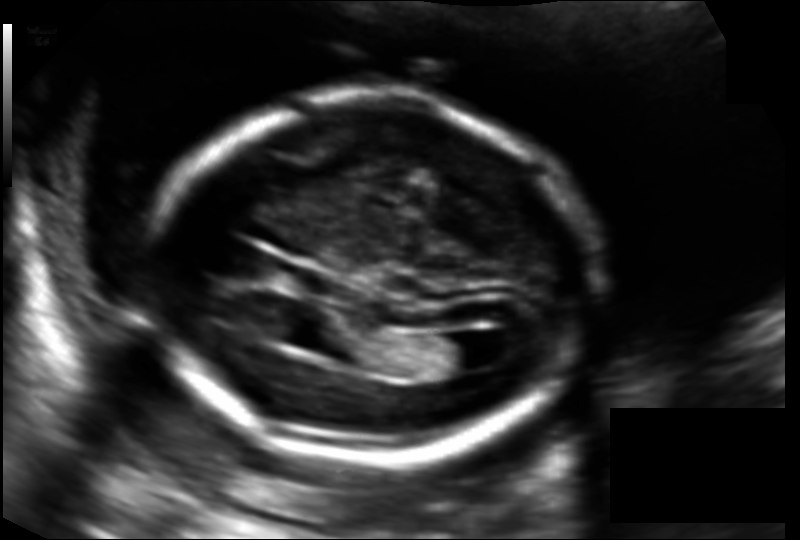
In this fetal head ultrasound, give bounding boxes for the head outline, cavum septum pellucidum (CSP), and lateral ventricle (LV), where visible. Image width: 104.2 mm.

Head: [151,97,591,461]
CSP: [277,258,336,300]
Lateral ventricle: [435,331,493,374]